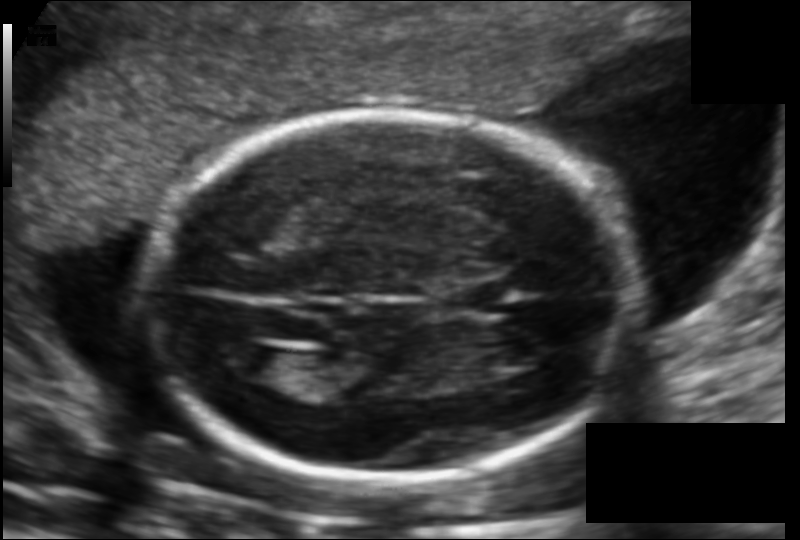
Estimate the fetal head circumference from this 2D ultrasound.

Head circumference: 168.9 mm (image width 98.4 mm).